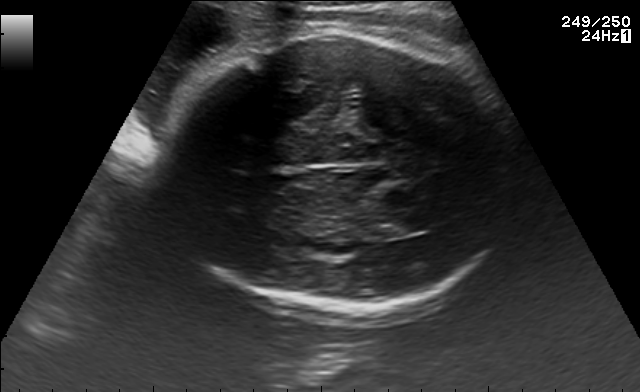
Fetal brain, trans-thalamic plane. Give [x1,y1,x2,y2] bounding boxes for each visible structure among: fetal head, CSP, LV.

Head: [162,34,521,308]
Lateral ventricle: [370,211,426,241]